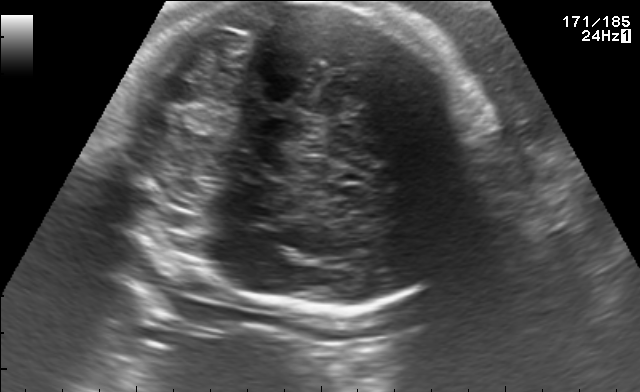
Fetal brain, trans-cerebellum plane. Locate the fetal head.

Head: [115,2,500,312]